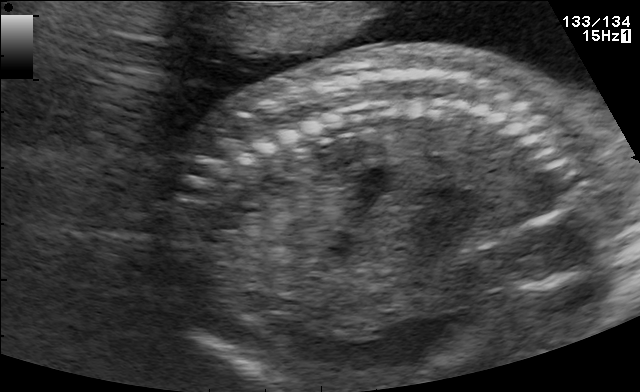
This is a 2D ultrasound frame. Does it show fetal abdomen, fetal brain, fetal femur, fetal thorax, maternal cervix, or other? If it's fetal brain and one of the three standard brain planes (trans-thalamic, trans-cerebellum, trans-ventricular), name which.

Other